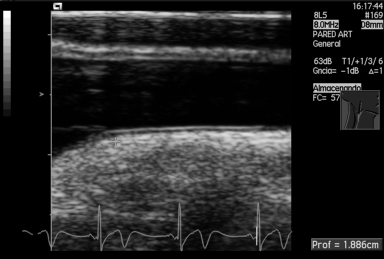
Identify the standard plane in this ultrasound image: fetal abdomen, fetal brain, fetal femur, fetal thorax, maternal cervix, or other. If it's fetal brain and one of the three standard brain planes (trans-thalamic, trans-cerebellum, trans-ventricular), name which.

Other